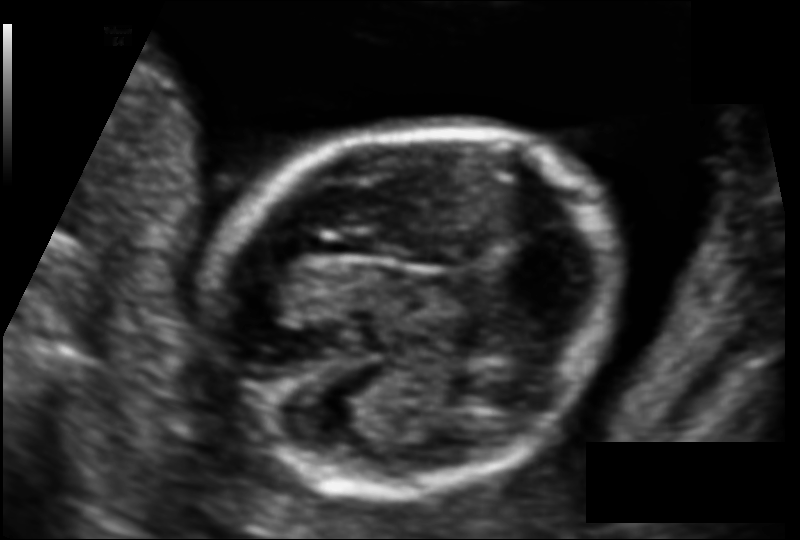
In this fetal head ultrasound, give the bounding box of the fetal head. Image width: 79.2 mm.

[206,124,621,491]